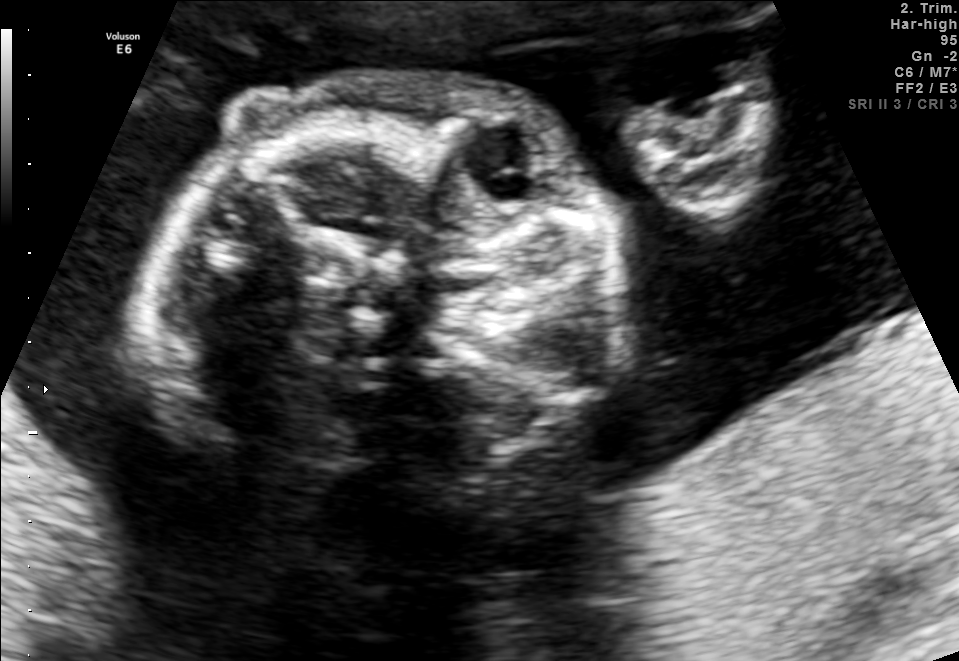
Which standard ultrasound plane is shown: fetal abdomen, fetal brain, fetal femur, fetal thorax, maternal cervix, or other? If it's fetal brain and one of the three standard brain planes (trans-thalamic, trans-cerebellum, trans-ventricular), name which.

Other